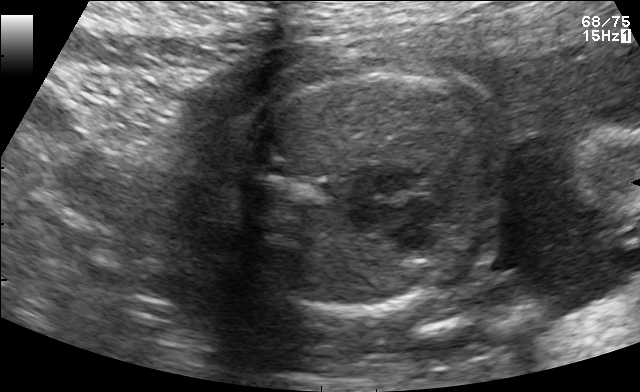
Classify this ultrasound image as one of these — fetal abdomen, fetal brain, fetal femur, fetal thorax, maternal cervix, or other. If it's fetal brain and one of the three standard brain planes (trans-thalamic, trans-cerebellum, trans-ventricular), name which.

Fetal thorax